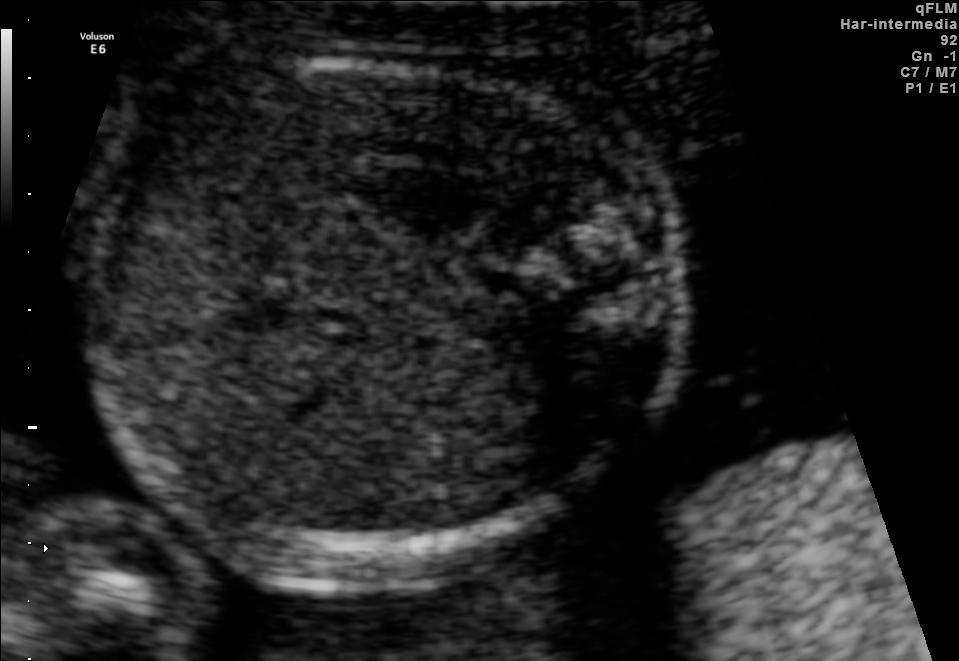
Identify the standard plane in this ultrasound image: fetal abdomen, fetal brain, fetal femur, fetal thorax, maternal cervix, or other. If it's fetal brain and one of the three standard brain planes (trans-thalamic, trans-cerebellum, trans-ventricular), name which.

Fetal abdomen